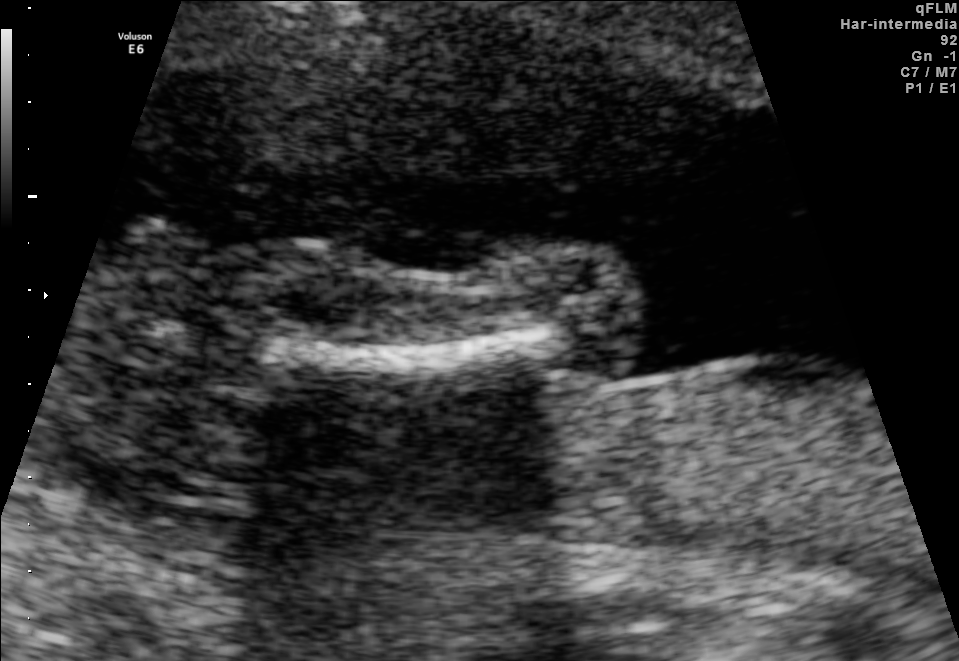
This is a 2D ultrasound frame. Does it show fetal abdomen, fetal brain, fetal femur, fetal thorax, maternal cervix, or other? If it's fetal brain and one of the three standard brain planes (trans-thalamic, trans-cerebellum, trans-ventricular), name which.

Fetal femur